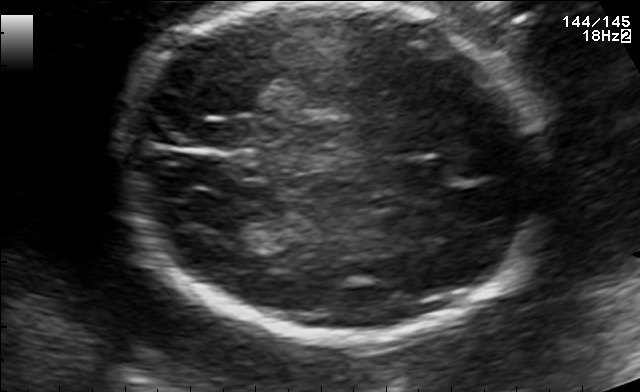
This is a 2D ultrasound frame. Does it show fetal abdomen, fetal brain, fetal femur, fetal thorax, maternal cervix, or other? If it's fetal brain and one of the three standard brain planes (trans-thalamic, trans-cerebellum, trans-ventricular), name which.

Fetal brain (trans-thalamic plane)